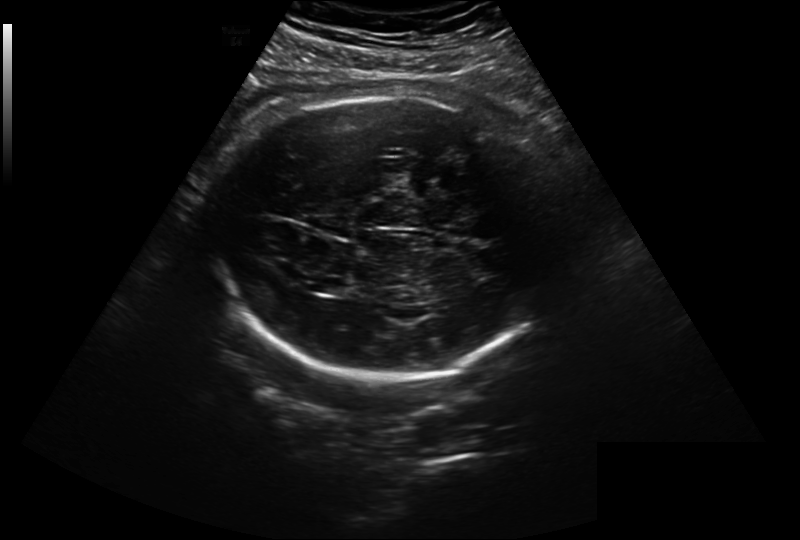
In this fetal head ultrasound, give bounding boxes for the head outline, cavum septum pellucidum (CSP), and lateral ventricle (LV), where visible. Image width: 239.2 mm.

Head: [217,95,553,383]
Lateral ventricle: [314,276,352,296]